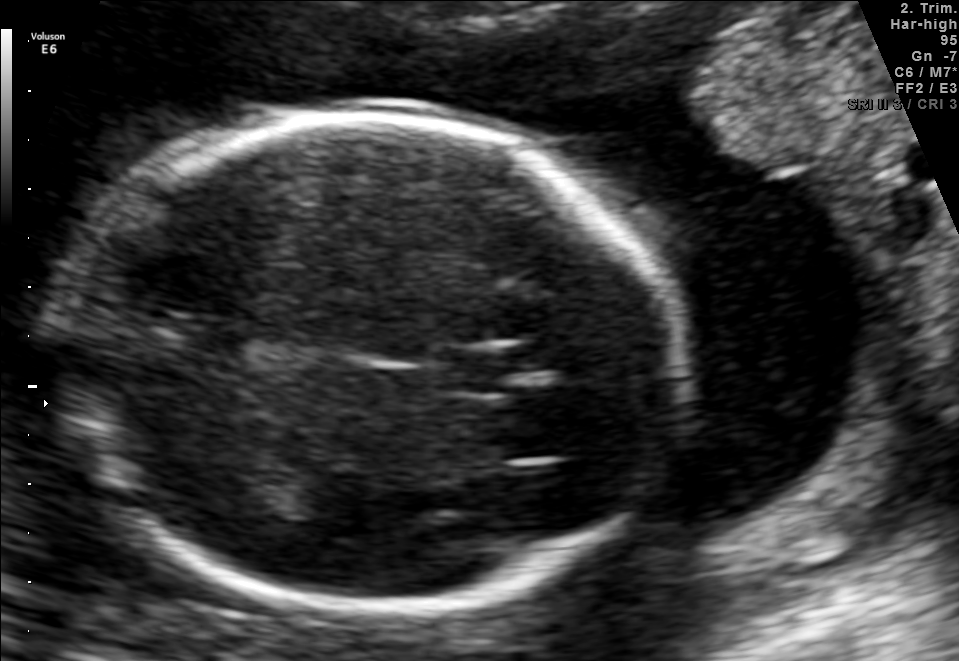
In this fetal brain, trans-thalamic plane, give the bounding box of the fetal head.

[63,119,684,612]